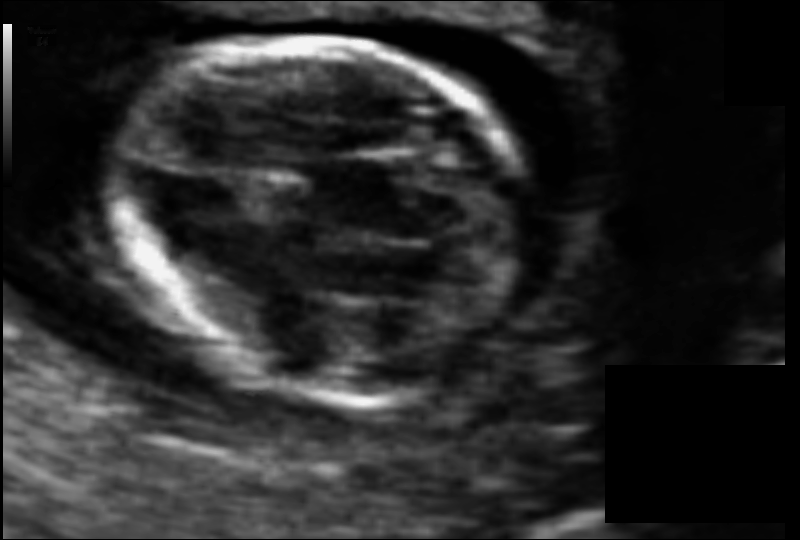
In this fetal head ultrasound, give bounding boxes for the head outline, cavum septum pellucidum (CSP), and lateral ventricle (LV), where visible. Image width: 51.5 mm.

Head: [112,39,540,399]